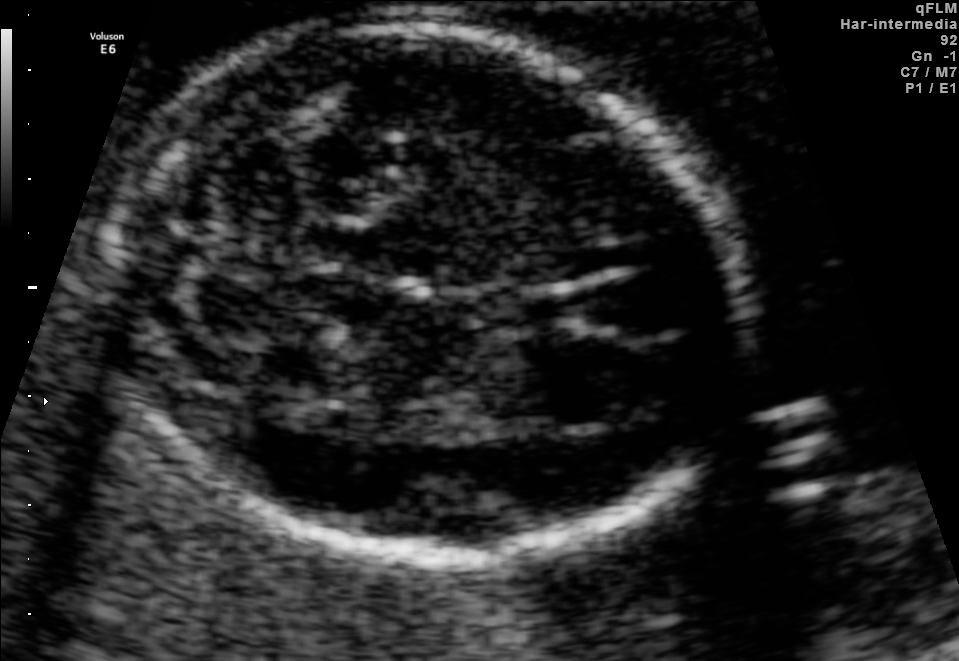
Classify this ultrasound image as one of these — fetal abdomen, fetal brain, fetal femur, fetal thorax, maternal cervix, or other. If it's fetal brain and one of the three standard brain planes (trans-thalamic, trans-cerebellum, trans-ventricular), name which.

Fetal brain (trans-cerebellum plane)